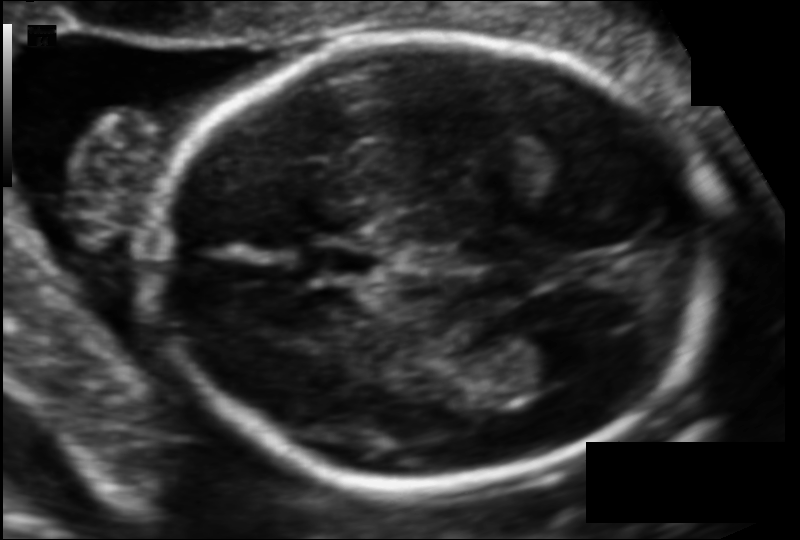
In this fetal head ultrasound, give the bounding box of the cavum septum pellucidum. Image width: 81.4 mm.

[310,245,384,279]